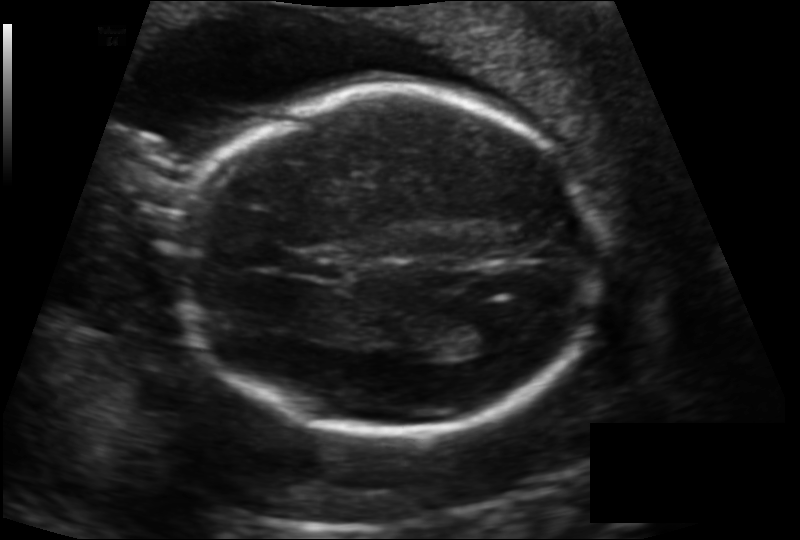
Measure the fetal head circumference shown in this ultrasound image. Image width: 113.2 mm.

Head circumference: 176.6 mm.